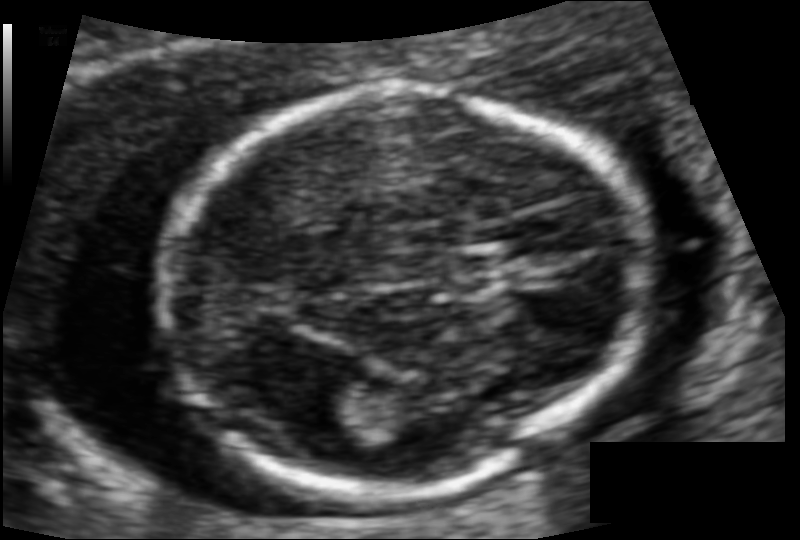
Estimate the fetal head circumference from this 2D ultrasound. Image width: 66.5 mm.

Head circumference: 121.5 mm.